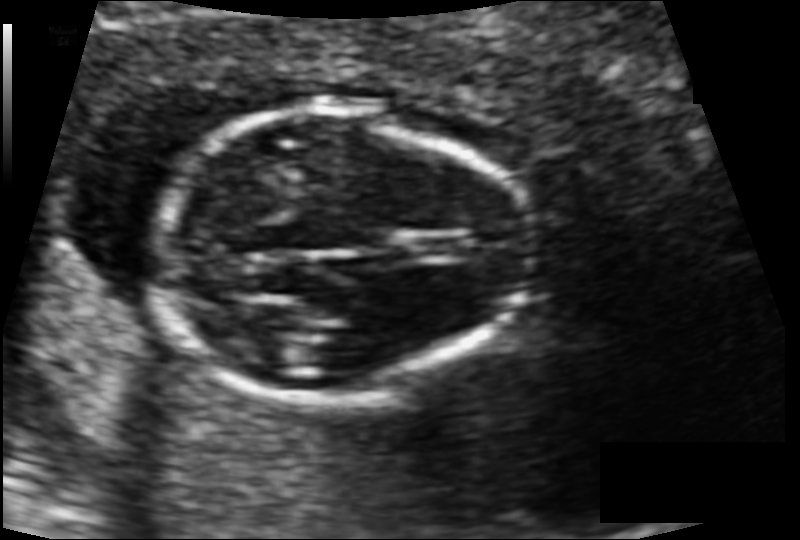
Estimate the fetal head circumference from this 2D ultrasound.

Head circumference: 96.1 mm (image width 71.4 mm).